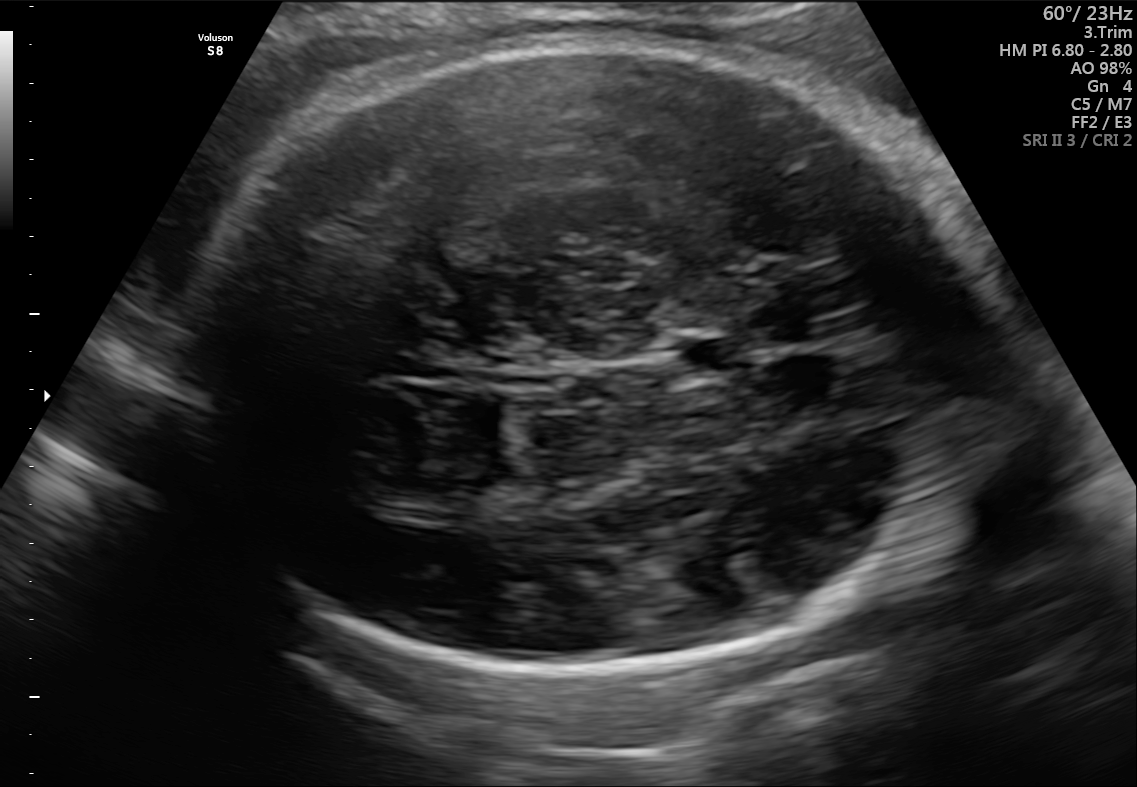
Fetal brain, trans-thalamic plane. Where is the fetal head?

Head bounding box: [194,40,992,685]